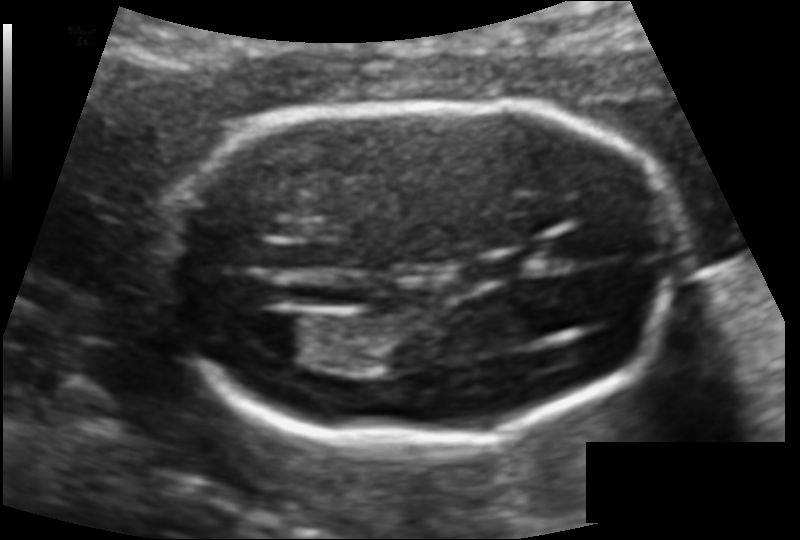
Fetal head ultrasound. Image width: 87.1 mm. Locate the lateral ventricle.

Lateral ventricle: [229,307,312,359]